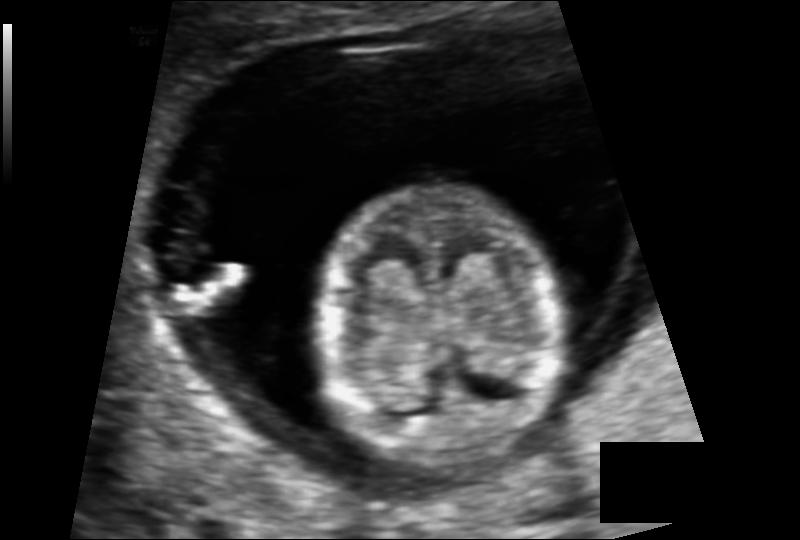
Fetal head ultrasound. Image width: 71.8 mm. Locate the fetal head and, if visible, the cavum septum pellucidum (CSP) and lateral ventricle (LV). Give bounding boxes as [x1,y1,x2,y2].

Head: [315,185,560,470]